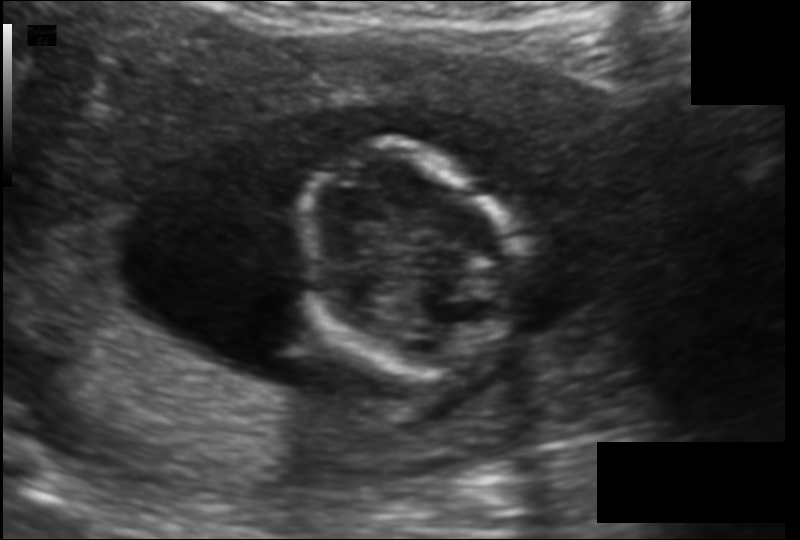
From this fetal ultrasound, estimate the head circumference (image width 103.9 mm).

Head circumference: 98.7 mm.